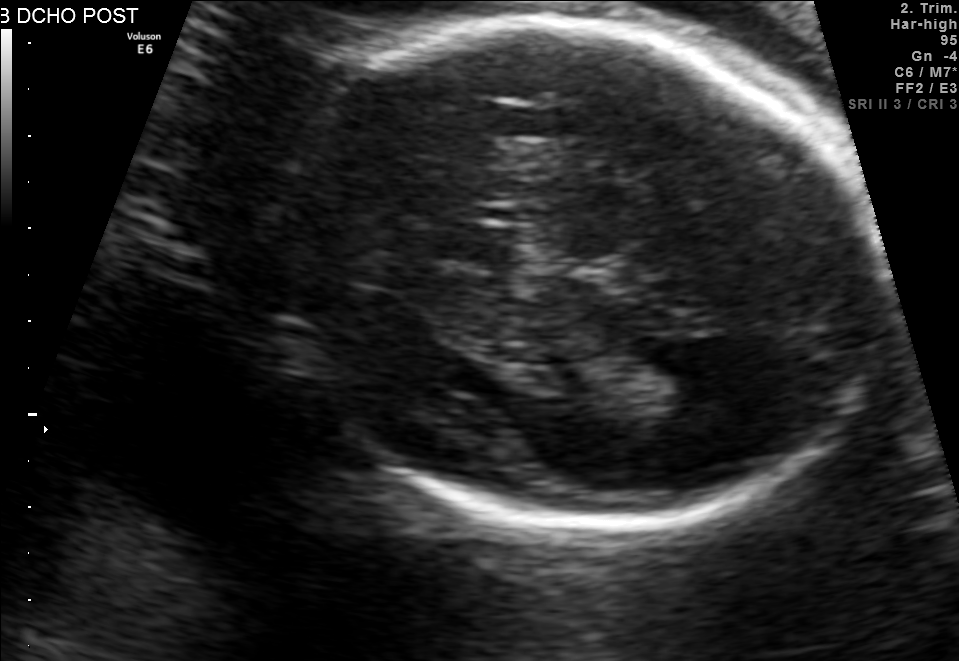
Fetal brain, trans-thalamic plane. Give [x1,y1,x2,y2] bounding boxes for each visible structure among: fetal head, CSP, LV.

Head: [265,22,878,529]
CSP: [443,221,516,265]